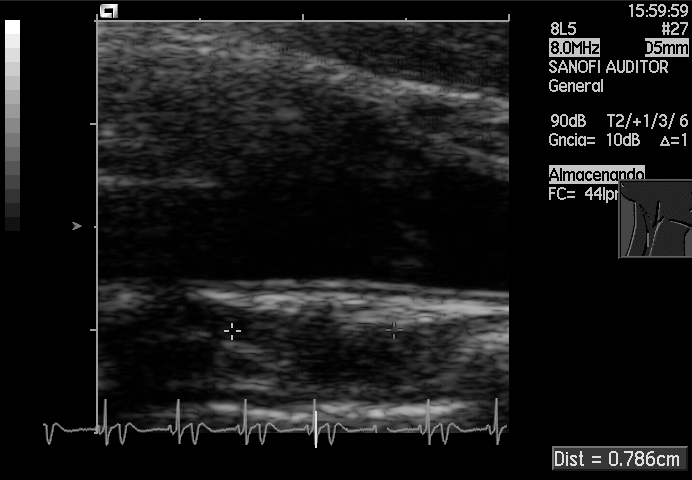
Identify the standard plane in this ultrasound image: fetal abdomen, fetal brain, fetal femur, fetal thorax, maternal cervix, or other. If it's fetal brain and one of the three standard brain planes (trans-thalamic, trans-cerebellum, trans-ventricular), name which.

Other